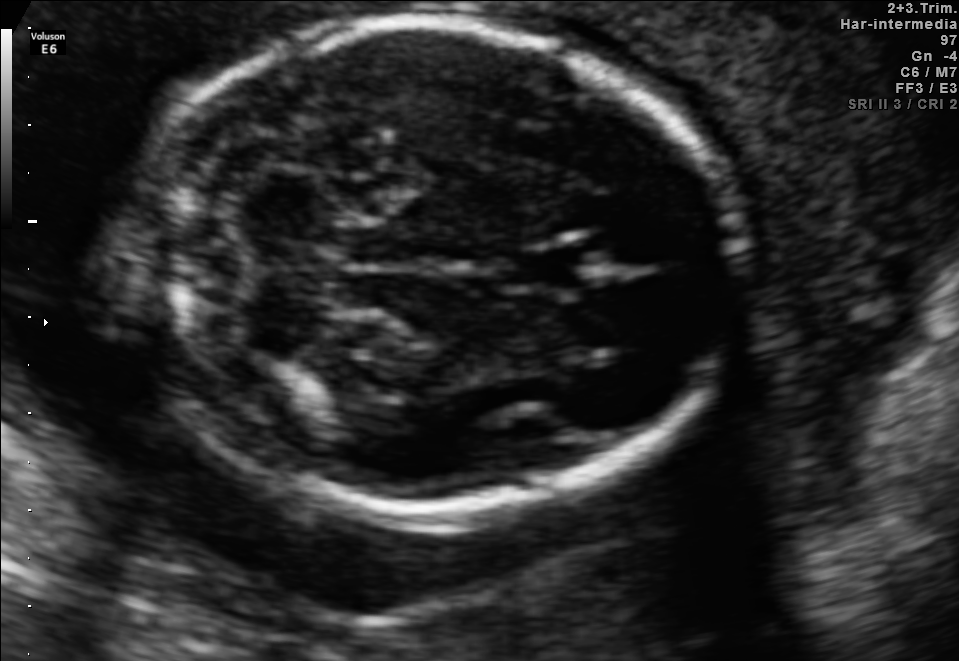
Fetal brain, trans-cerebellum plane. Where is the cavum septum pellucidum?

CSP bounding box: [504,243,590,294]